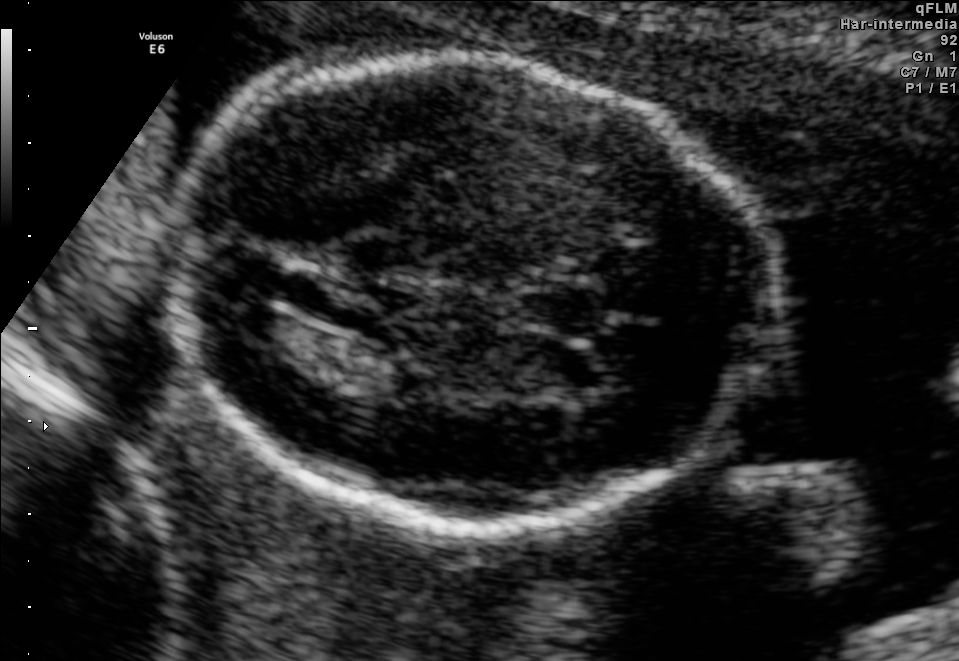
Fetal brain, trans-thalamic plane. Where is the fetal head?

Head bounding box: [177,57,766,528]